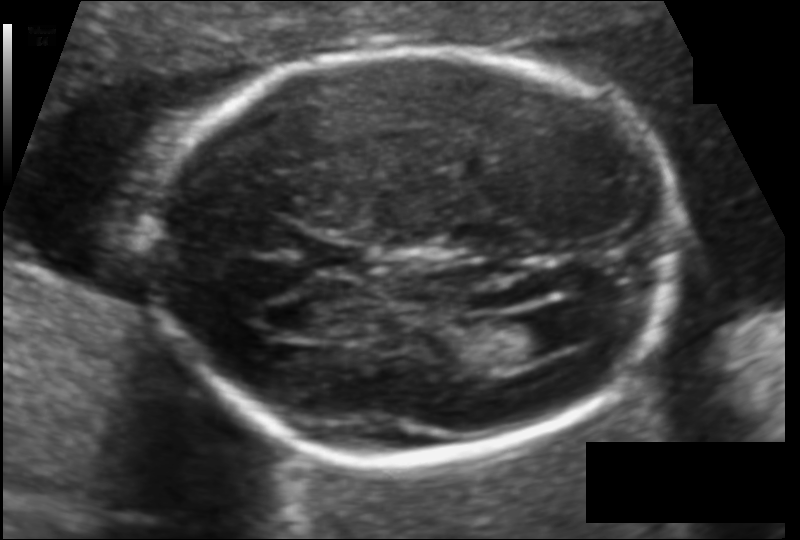
In this fetal head ultrasound, give the bounding box of the lateral ventricle. Image width: 89.1 mm.

[491,304,572,370]